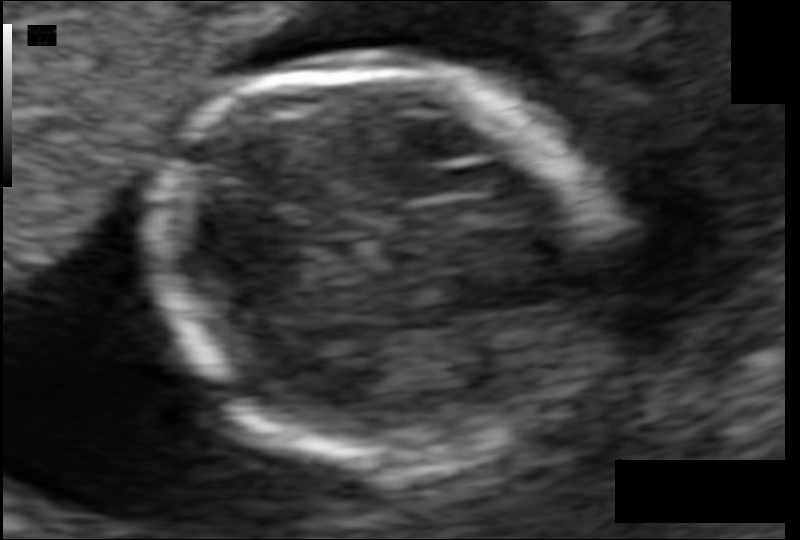
What is the fetal head circumference? Image width is 58.1 mm.

100.8 mm